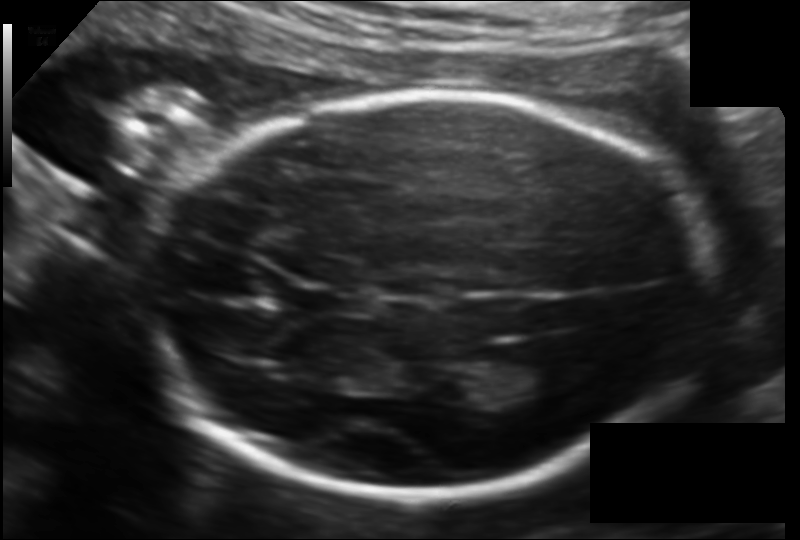
In this fetal head ultrasound, give the bounding box of the fetal head. Image width: 103.8 mm.

[149,96,711,493]